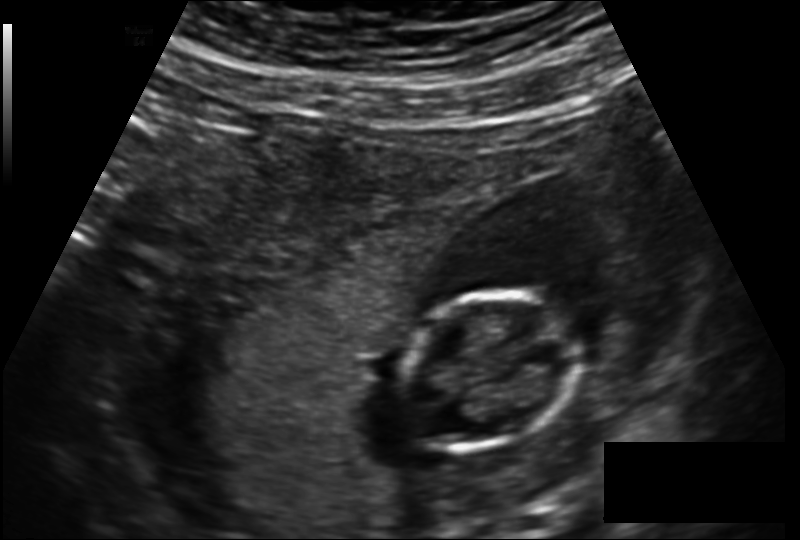
Estimate the fetal head circumference from this 2D ultrasound.

Head circumference: 89.8 mm (image width 128.2 mm).